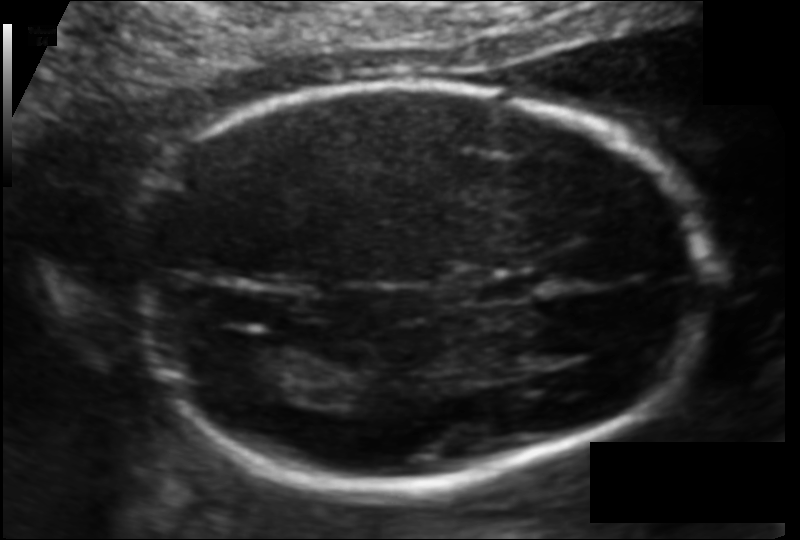
In this fetal head ultrasound, give the bounding box of the lateral ventricle. Image width: 87.4 mm.

[207,336,308,408]